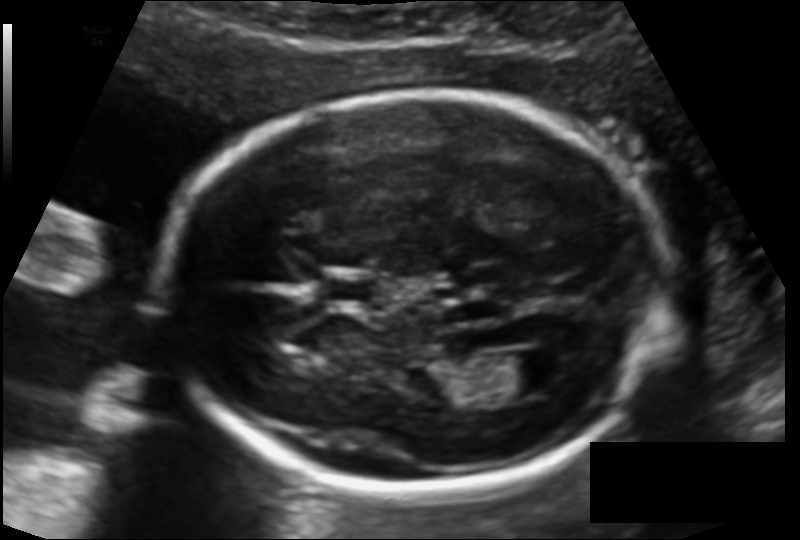
Fetal head ultrasound. Image width: 101.2 mm. Where is the fetal head?

Head bounding box: [169,93,663,491]